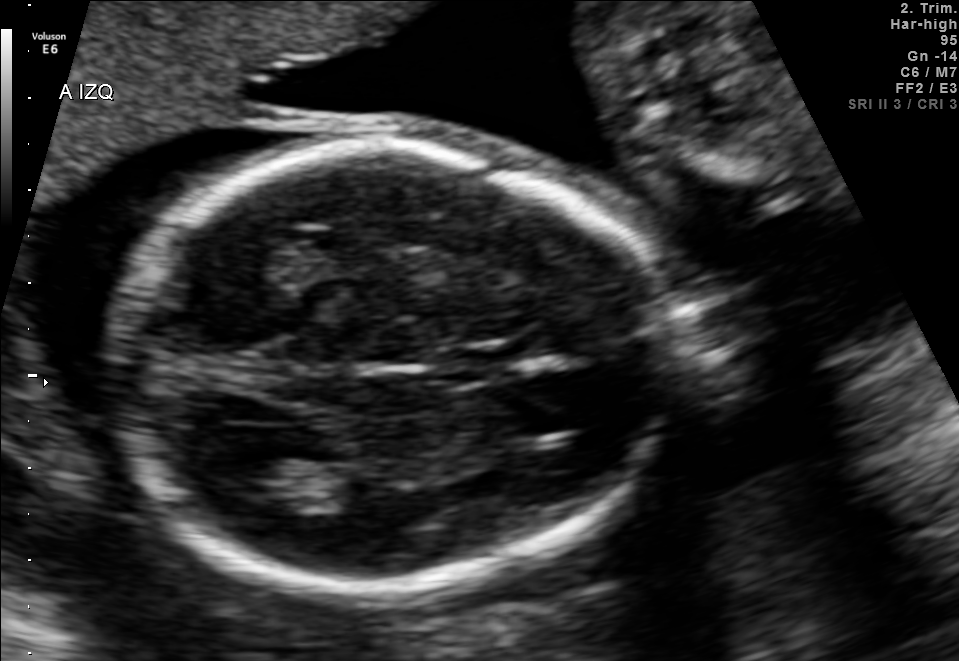
In this fetal brain, trans-thalamic plane, give the bounding box of the lateral ventricle.

[222,464,320,509]